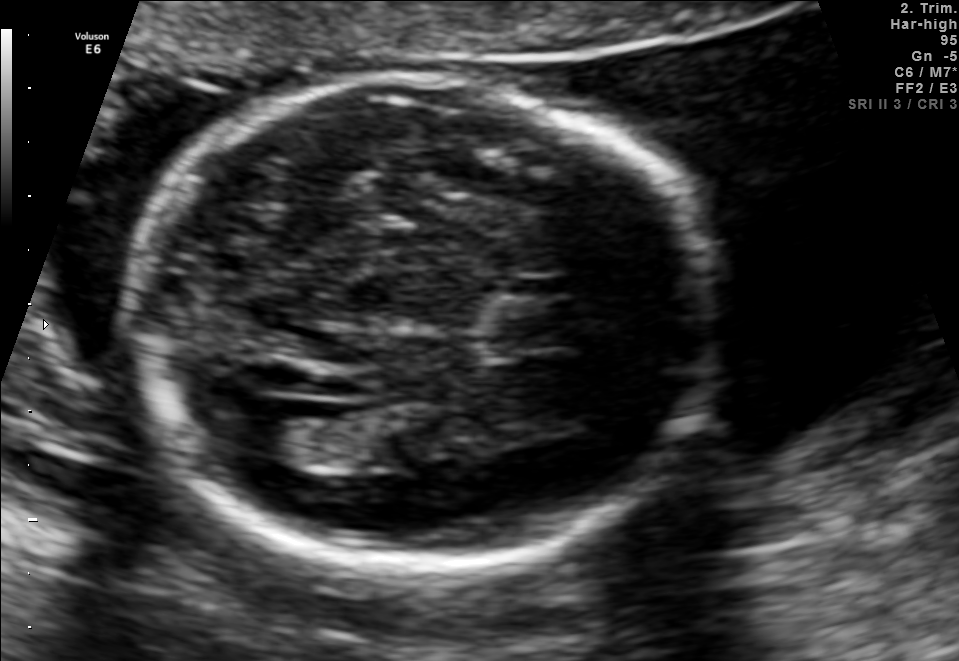
Fetal brain, trans-ventricular plane. Where is the fetal head?

Head bounding box: [117,80,724,579]